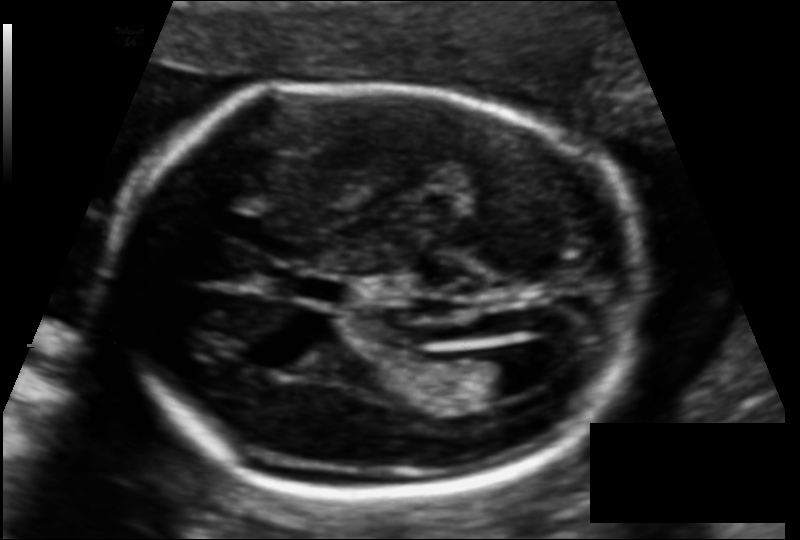
In this fetal head ultrasound, give the bounding box of the cavum septum pellucidum. Image width: 92.4 mm.

[284,270,347,307]